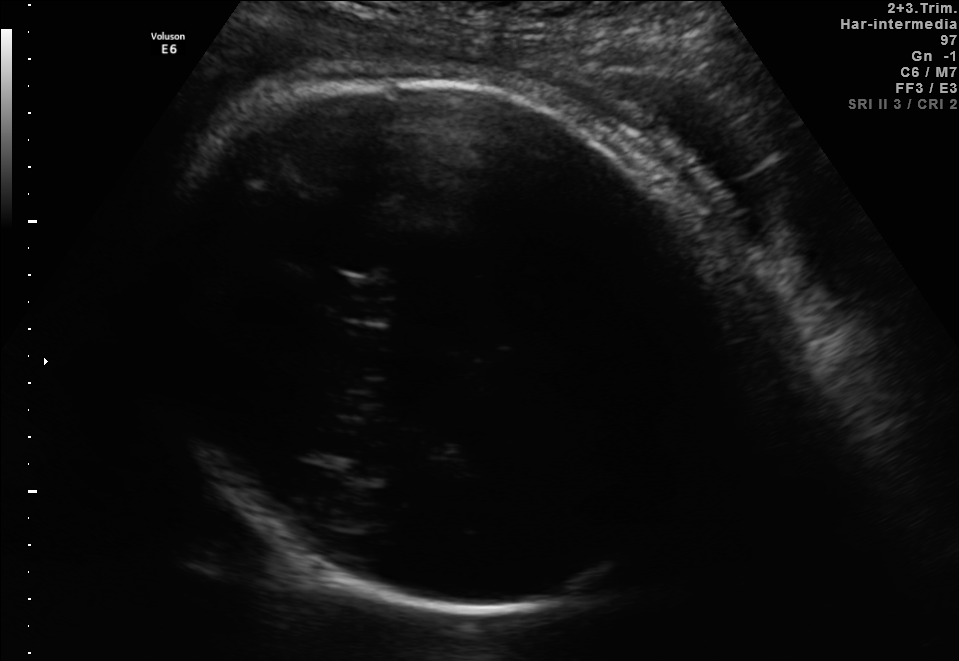
Fetal brain, trans-thalamic plane. Give [x1,y1,x2,y2] bounding boxes for each visible structure among: fetal head, CSP, LV.

Head: [144,79,735,612]